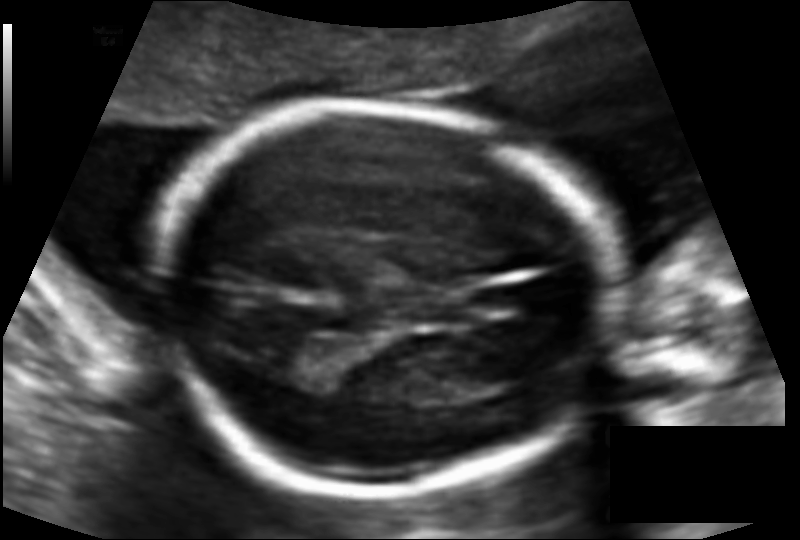
In this fetal head ultrasound, give the bounding box of the cavum septum pellucidum. Image width: 87.7 mm.

[412,297,467,324]